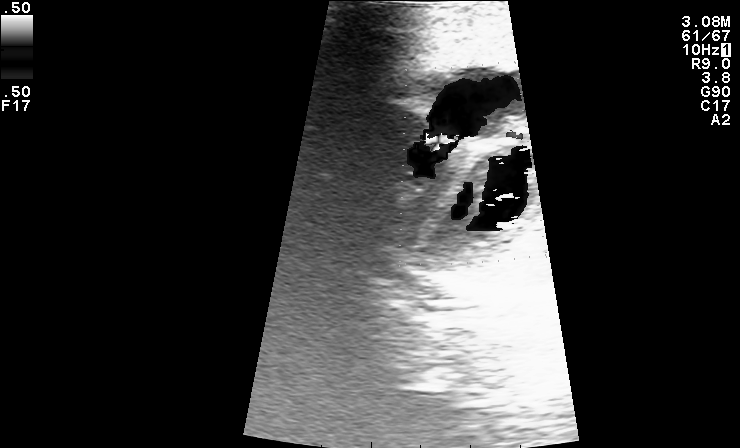
Identify the standard plane in this ultrasound image: fetal abdomen, fetal brain, fetal femur, fetal thorax, maternal cervix, or other. If it's fetal brain and one of the three standard brain planes (trans-thalamic, trans-cerebellum, trans-ventricular), name which.

Other